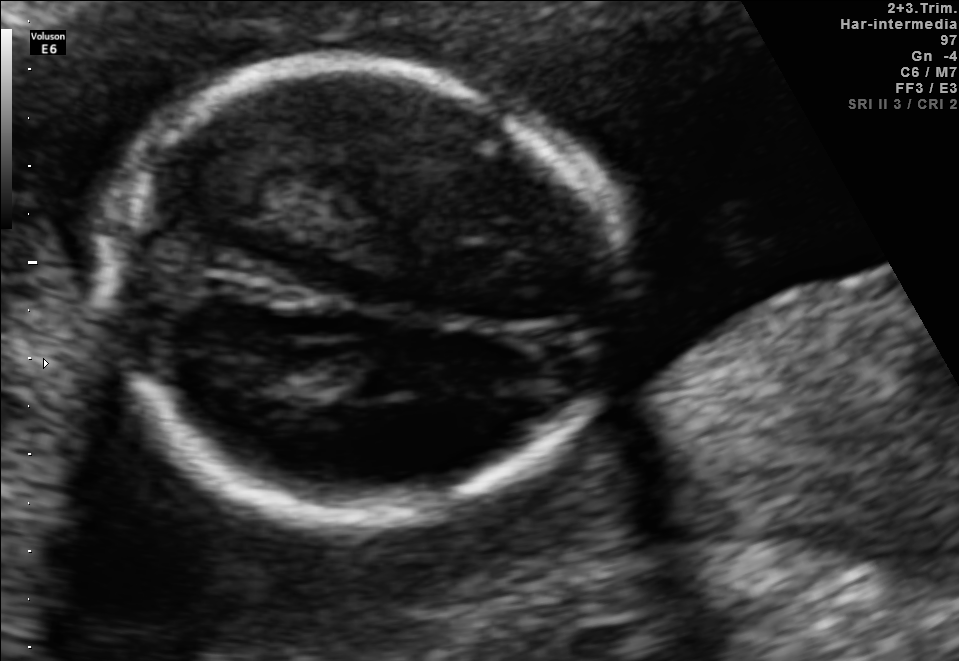
Fetal brain, trans-thalamic plane. Give [x1,y1,x2,y2] bounding boxes for each visible structure among: fetal head, CSP, LV.

Head: [99,66,624,527]